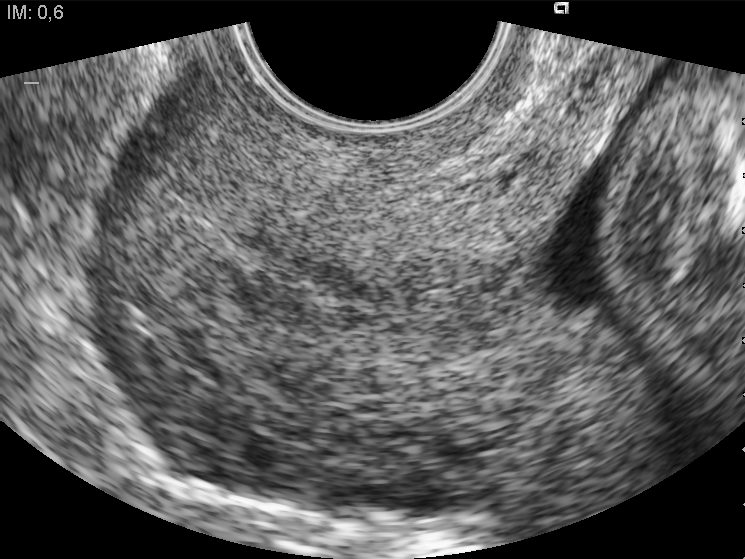
Identify the standard plane in this ultrasound image: fetal abdomen, fetal brain, fetal femur, fetal thorax, maternal cervix, or other. If it's fetal brain and one of the three standard brain planes (trans-thalamic, trans-cerebellum, trans-ventricular), name which.

Maternal cervix